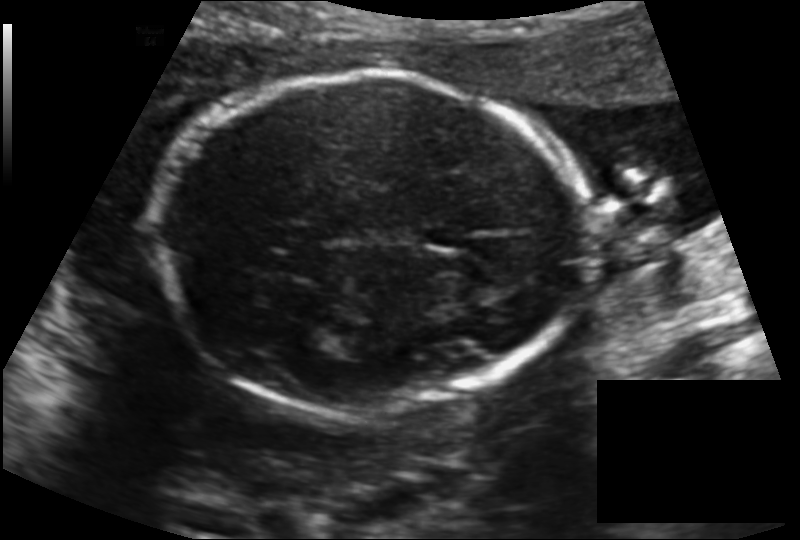
Estimate the fetal head circumference from this 2D ultrasound. Image width: 116.2 mm.

Head circumference: 182.3 mm.